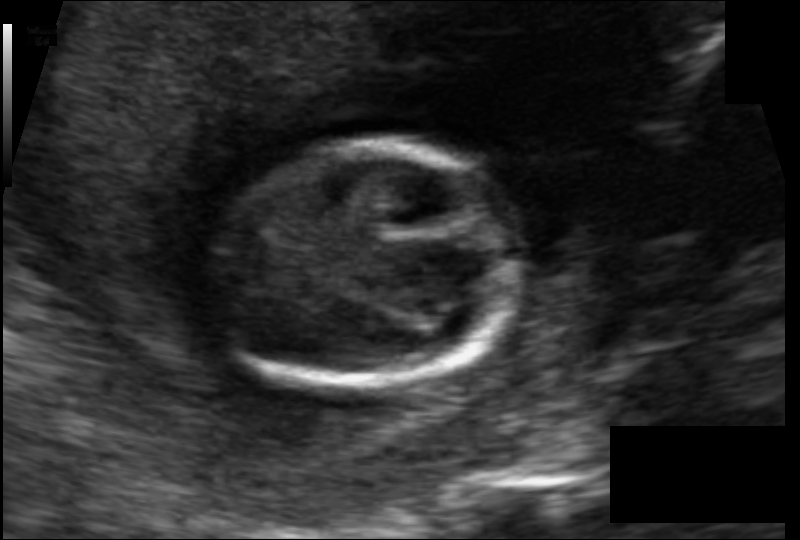
In this fetal head ultrasound, give bounding boxes for the head outline, cavum septum pellucidum (CSP), and lateral ventricle (LV), where visible. Image width: 70.6 mm.

Head: [213,146,514,386]